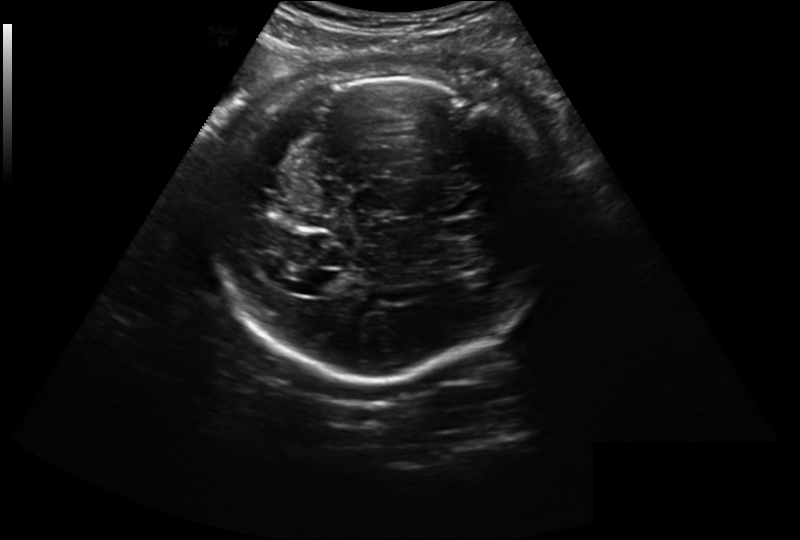
In this fetal head ultrasound, give the bounding box of the fetal head. Image width: 208.4 mm.

[219,74,546,381]